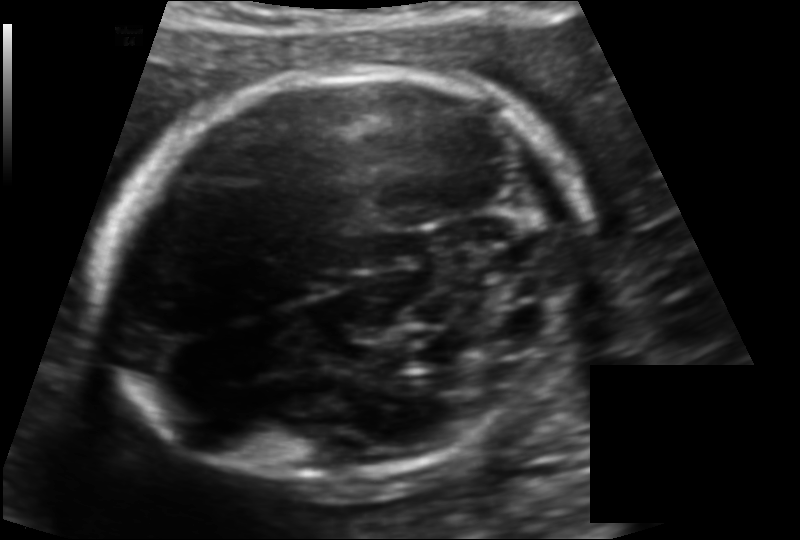
In this fetal head ultrasound, give bounding boxes for the head outline, cavum septum pellucidum (CSP), and lateral ventricle (LV), where visible. Image width: 100.1 mm.

Head: [103,66,586,487]